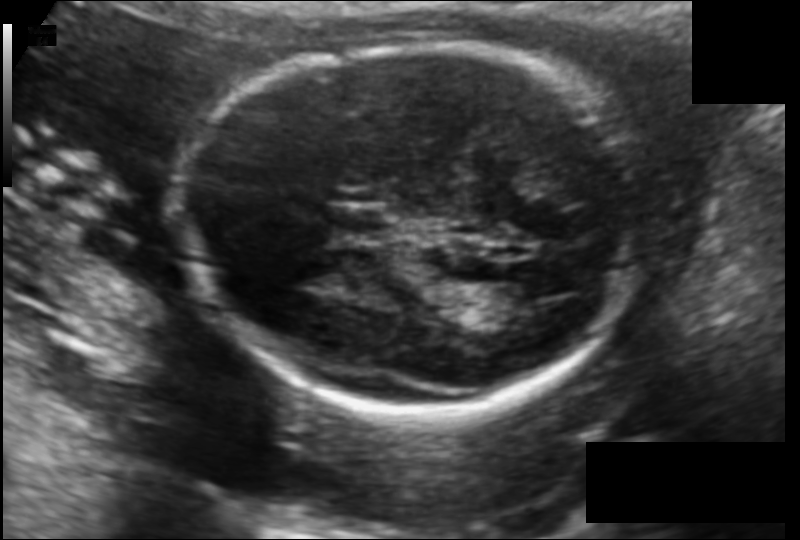
From this fetal ultrasound, estimate the head circumference (image width 98.5 mm).

Head circumference: 165.8 mm.